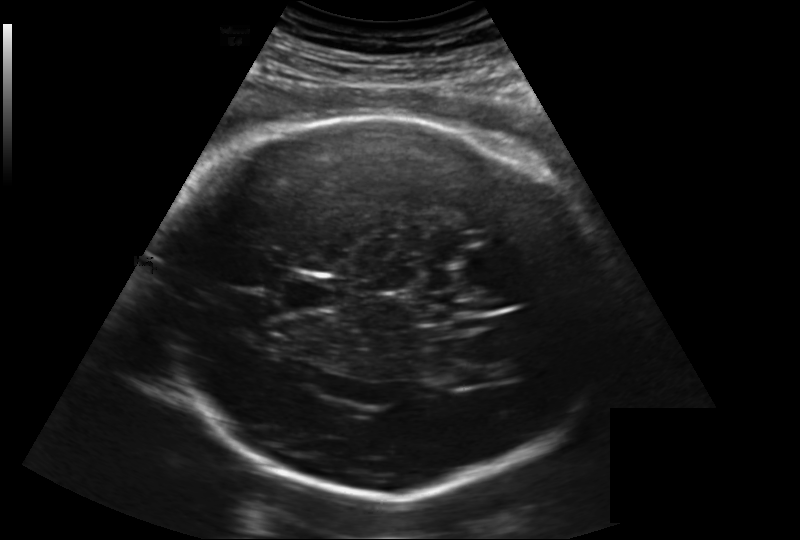
Estimate the fetal head circumference from this 2D ultrasound. Image width: 175.3 mm.

Head circumference: 293.4 mm.